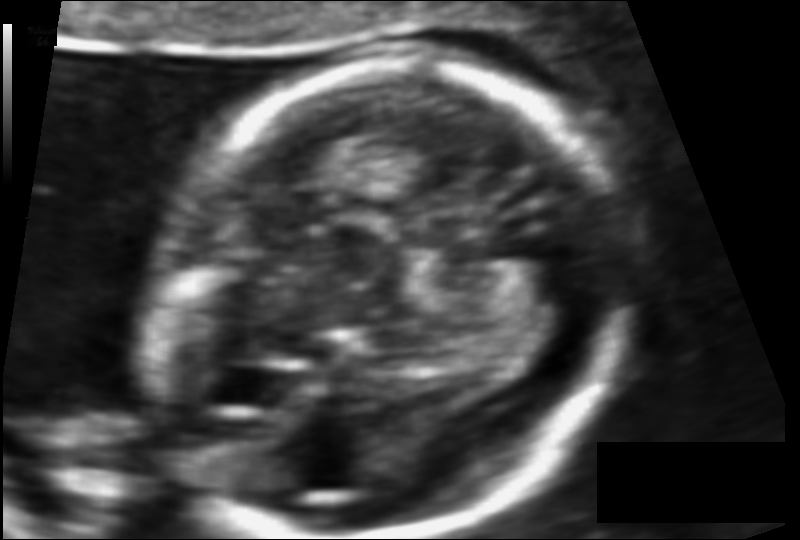
Fetal head ultrasound. Image width: 66.0 mm. Where is the fetal head?

Head bounding box: [143,65,626,536]